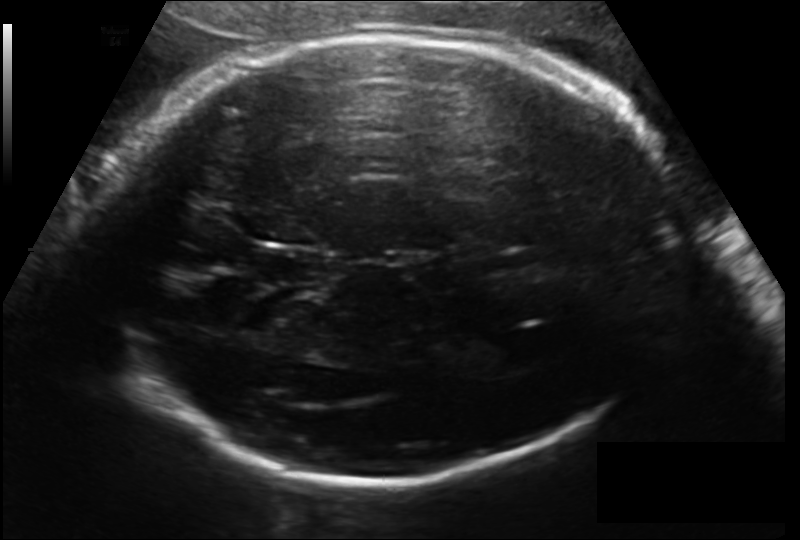
Fetal head ultrasound. Image width: 136.7 mm. Give [x1,y1,x2,y2] bounding boxes for each visible structure among: fetal head, CSP, LV.

Head: [102,33,672,487]
CSP: [250,247,325,288]
Lateral ventricle: [469,328,543,376]